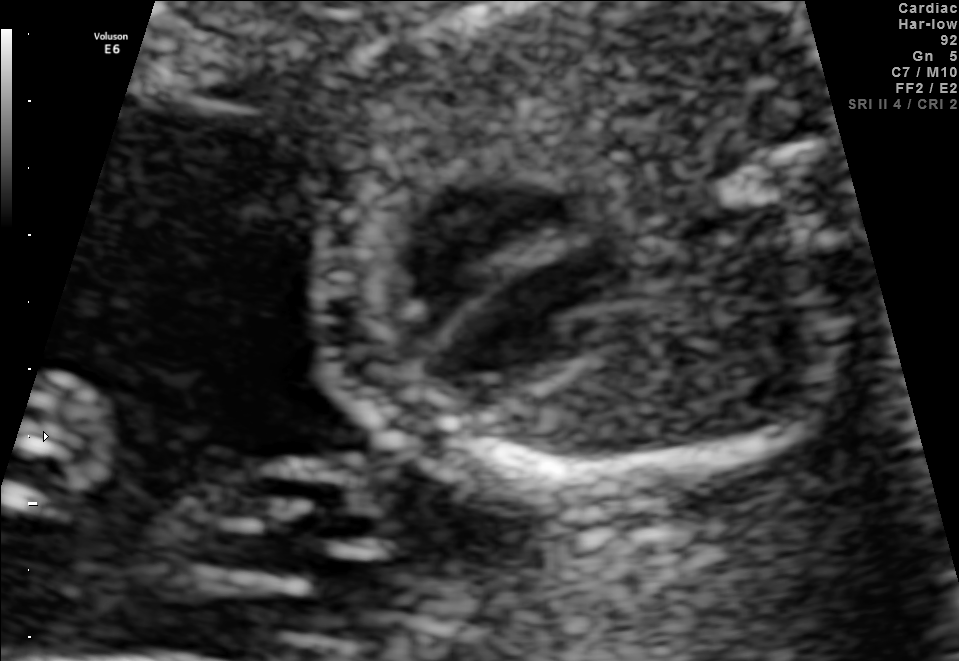
Classify this ultrasound image as one of these — fetal abdomen, fetal brain, fetal femur, fetal thorax, maternal cervix, or other. If it's fetal brain and one of the three standard brain planes (trans-thalamic, trans-cerebellum, trans-ventricular), name which.

Fetal thorax